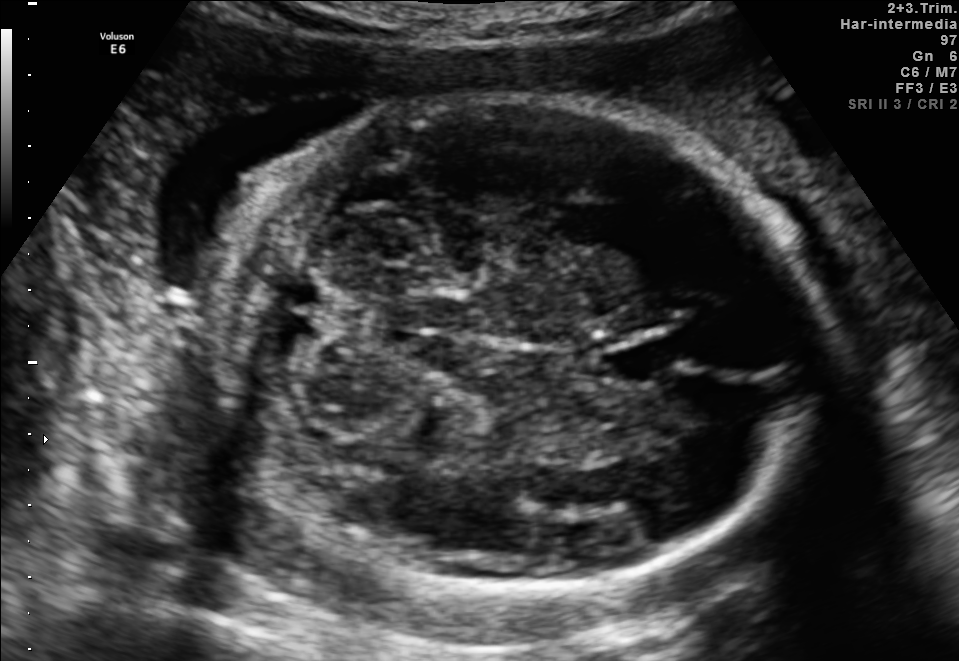
Fetal brain, trans-cerebellum plane. Locate the fetal head and, if visible, the cavum septum pellucidum (CSP) and lateral ventricle (LV). Give bounding boxes as [x1,y1,x2,y2].

Head: [202,94,823,583]
CSP: [595,328,681,394]